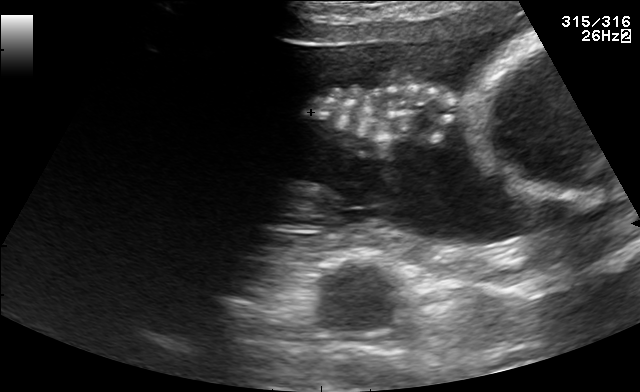
Classify this ultrasound image as one of these — fetal abdomen, fetal brain, fetal femur, fetal thorax, maternal cervix, or other. If it's fetal brain and one of the three standard brain planes (trans-thalamic, trans-cerebellum, trans-ventricular), name which.

Other